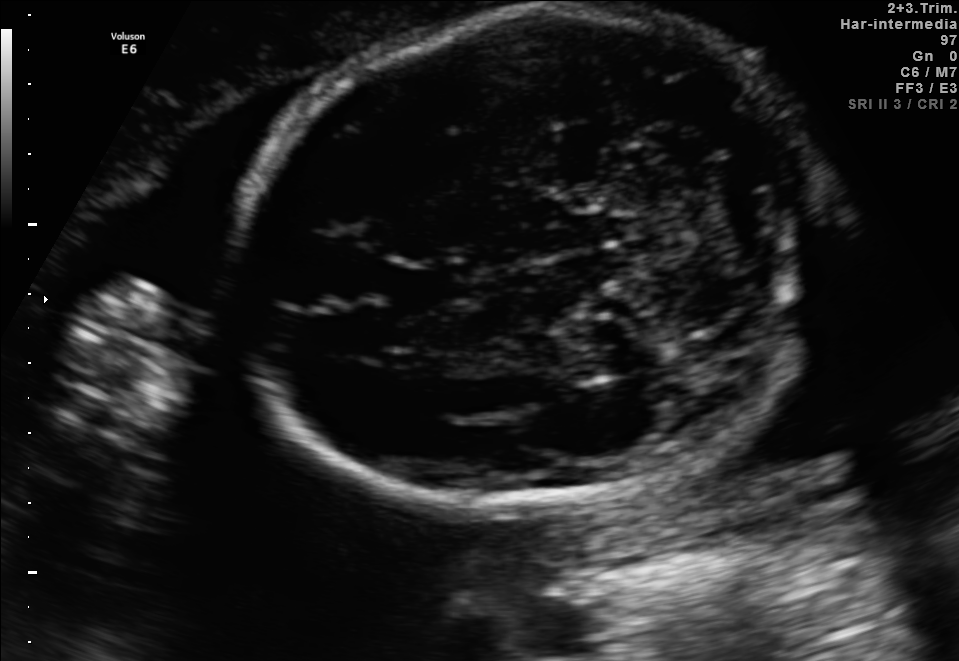
Fetal brain, trans-cerebellum plane. Locate the fetal head and, if visible, the cavum septum pellucidum (CSP) and lateral ventricle (LV). Give bounding boxes as [x1,y1,x2,y2].

Head: [234,10,827,507]
CSP: [394,260,472,313]